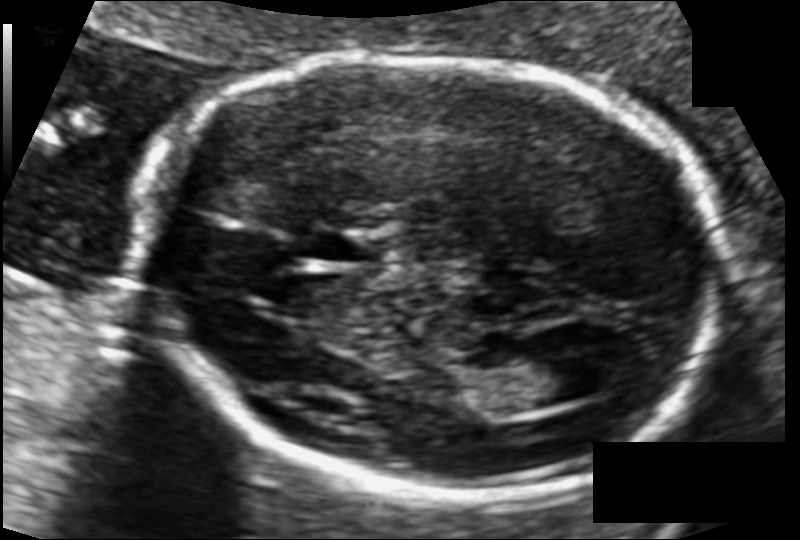
Fetal head ultrasound. Image width: 81.0 mm. Locate the fetal head and, if visible, the cavum septum pellucidum (CSP) and lateral ventricle (LV). Give bounding boxes as [x1,y1,x2,y2].

Head: [140,54,723,496]
CSP: [304,226,381,266]
Lateral ventricle: [491,339,593,417]